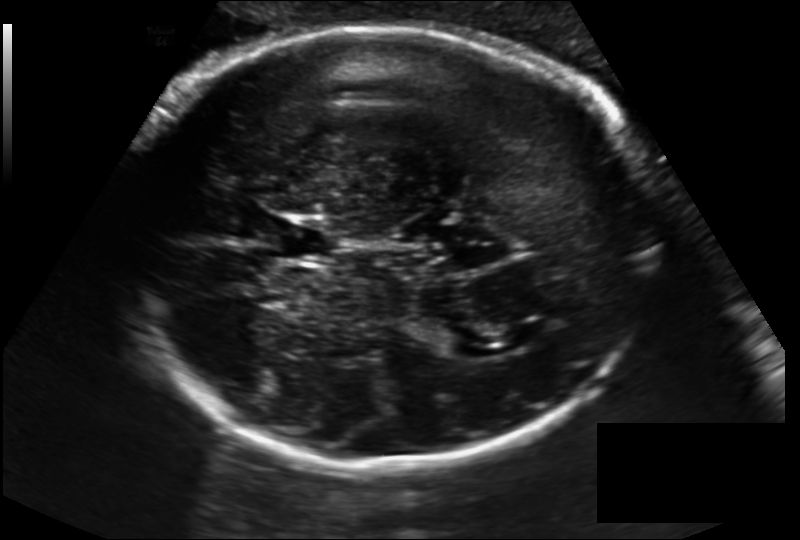
From this fetal ultrasound, estimate the head circumference (image width 155.1 mm).

Head circumference: 300.0 mm.